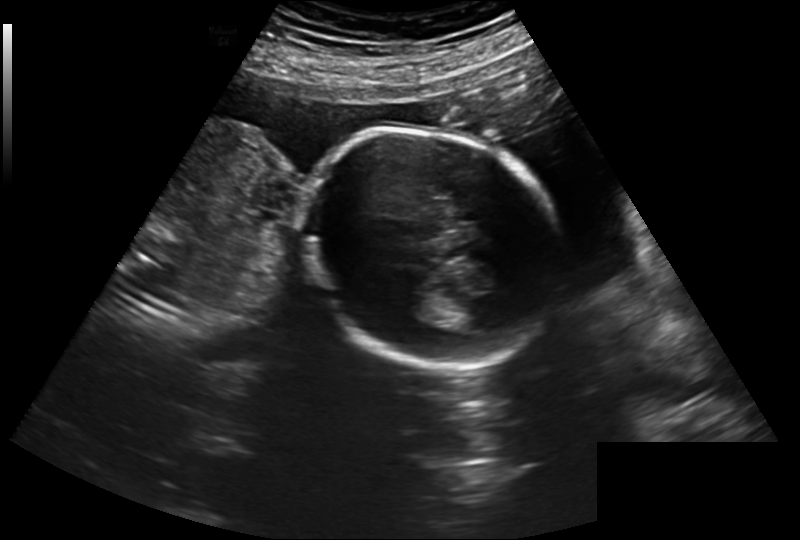
What is the fetal head circumference? Image width is 207.9 mm.

214.4 mm